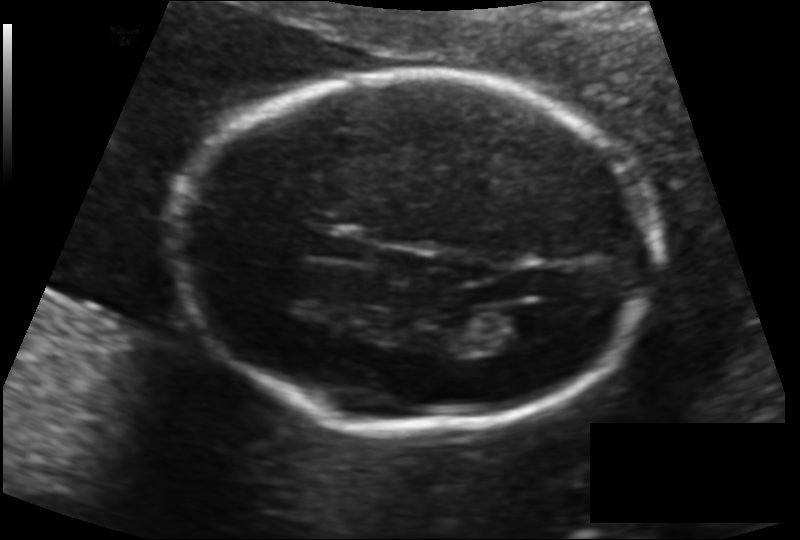
In this fetal head ultrasound, give the bounding box of the fetal head. Image width: 107.4 mm.

[182,71,658,428]